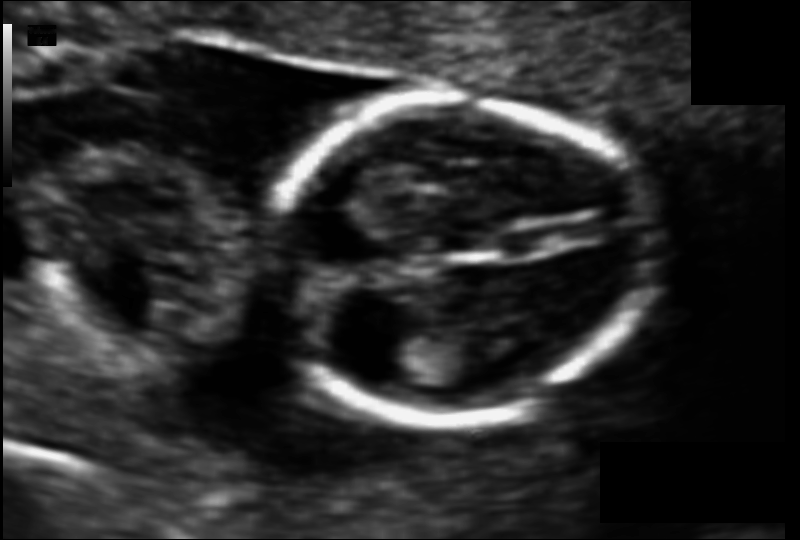
Fetal head ultrasound. Image width: 66.6 mm. Give [x1,y1,x2,y2] bounding boxes for each visible structure among: fetal head, CSP, LV.

Head: [262,100,655,419]
CSP: [497,224,560,263]
Lateral ventricle: [367,330,432,380]